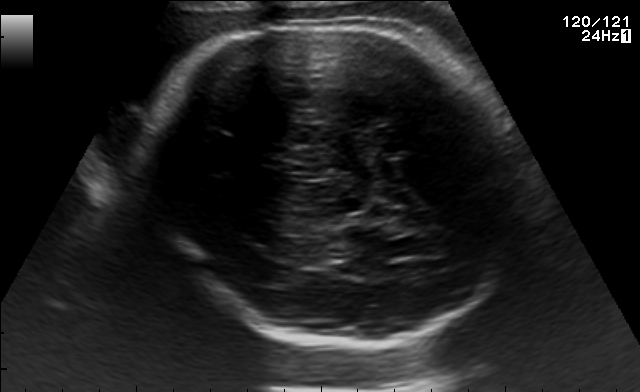
Fetal brain, trans-thalamic plane. Where is the fetal head?

Head bounding box: [153,19,526,347]